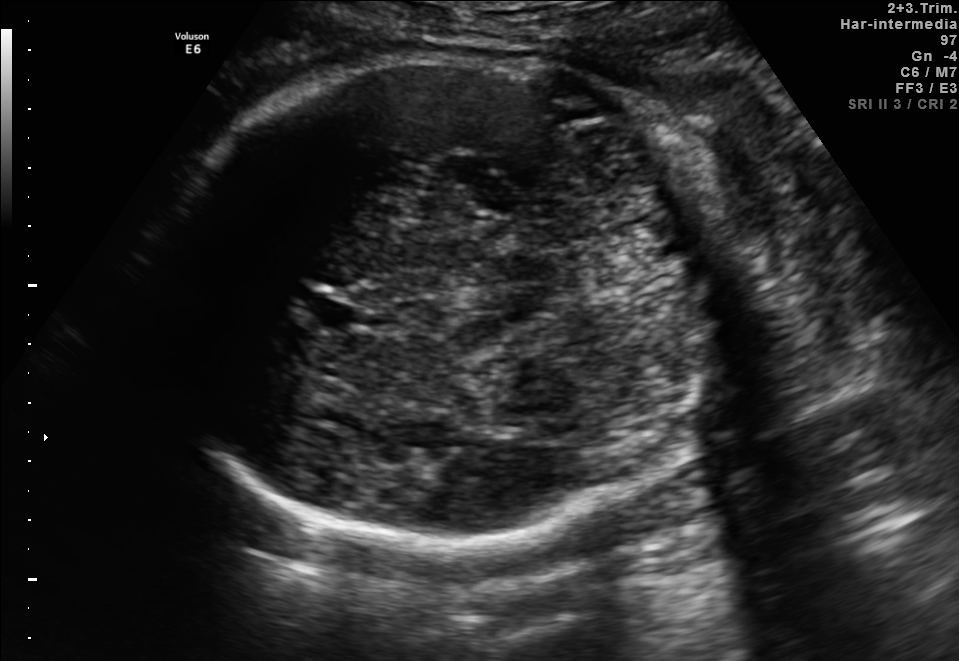
Fetal brain, trans-thalamic plane. Locate the fetal head and, if visible, the cavum septum pellucidum (CSP) and lateral ventricle (LV). Give bounding boxes as [x1,y1,x2,y2].

Head: [150,59,715,538]
CSP: [308,294,359,335]